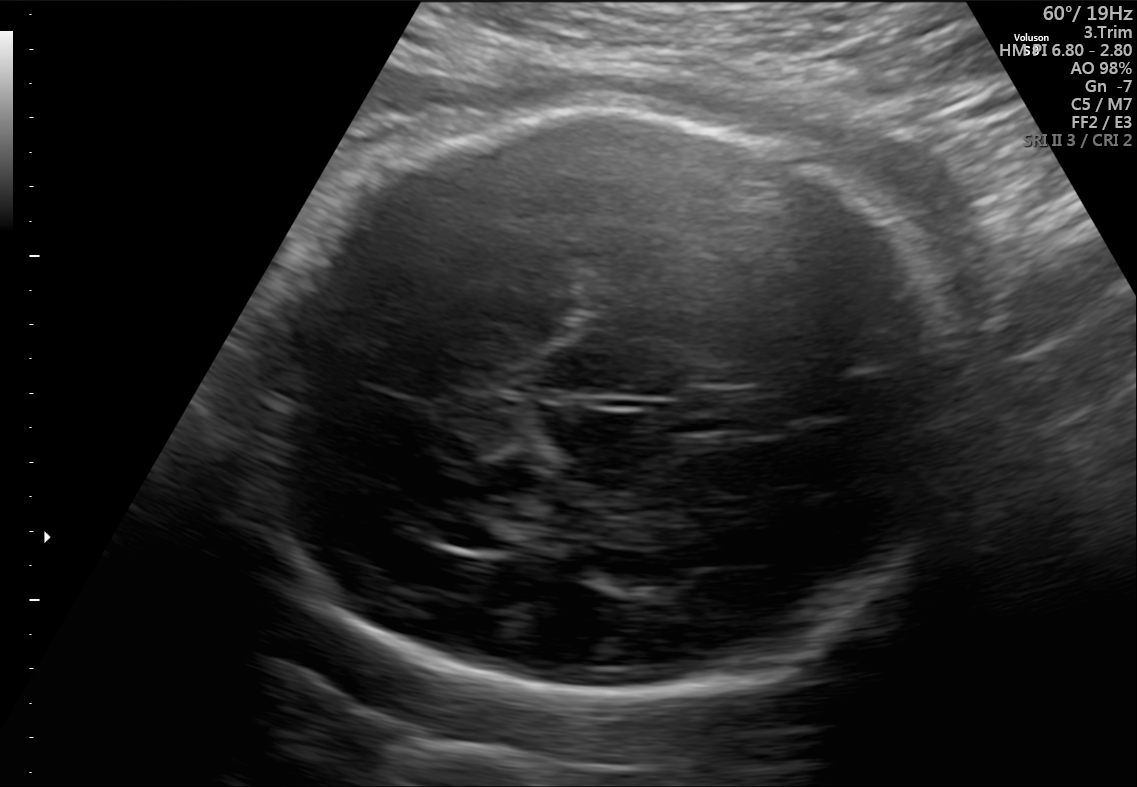
Fetal brain, trans-thalamic plane. Where is the lateral ventricle?

Lateral ventricle bounding box: [426,508,523,558]